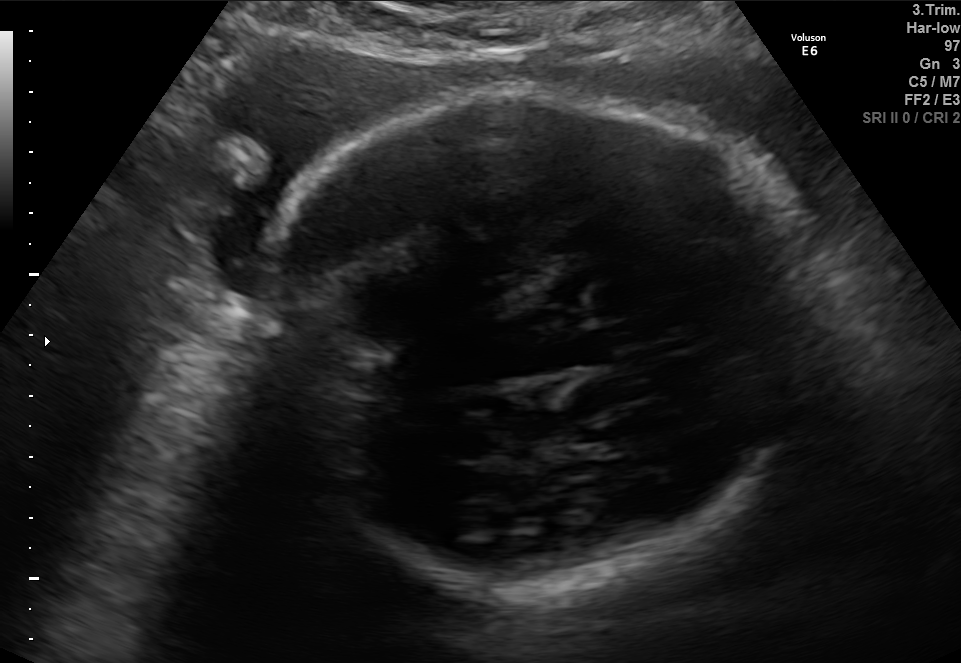
In this fetal brain, trans-thalamic plane, give bounding boxes for the head outline, cavum septum pellucidum (CSP), and lateral ventricle (LV), where visible.

Head: [254,91,806,594]